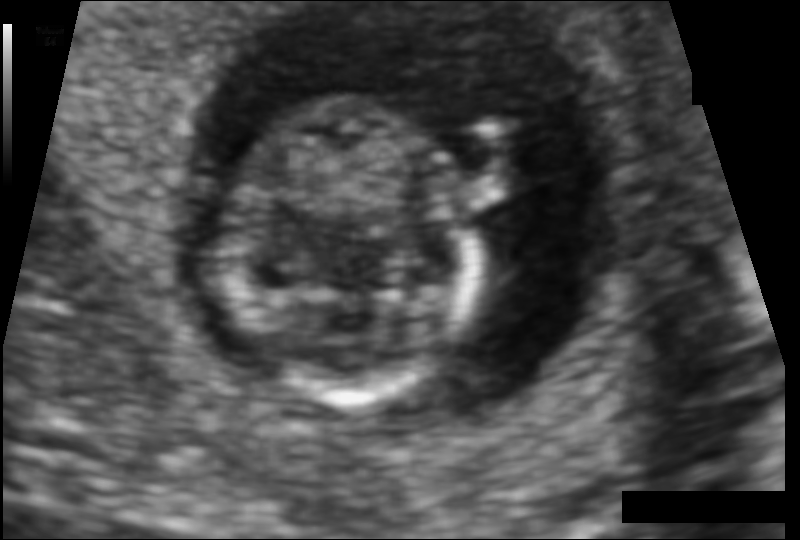
Fetal head ultrasound. Image width: 63.9 mm. Locate the fetal head and, if visible, the cavum septum pellucidum (CSP) and lateral ventricle (LV). Give bounding boxes as [x1,y1,x2,y2].

Head: [221,98,475,401]